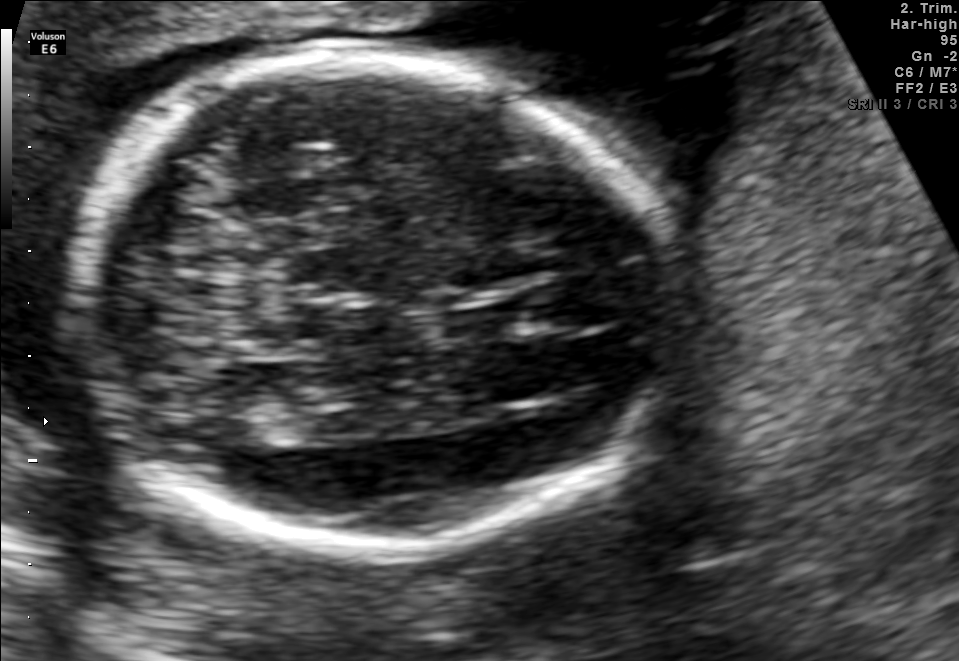
Fetal brain, trans-thalamic plane. Give [x1,y1,x2,y2] bounding boxes for each visible structure among: fetal head, CSP, LV.

Head: [71,56,688,555]